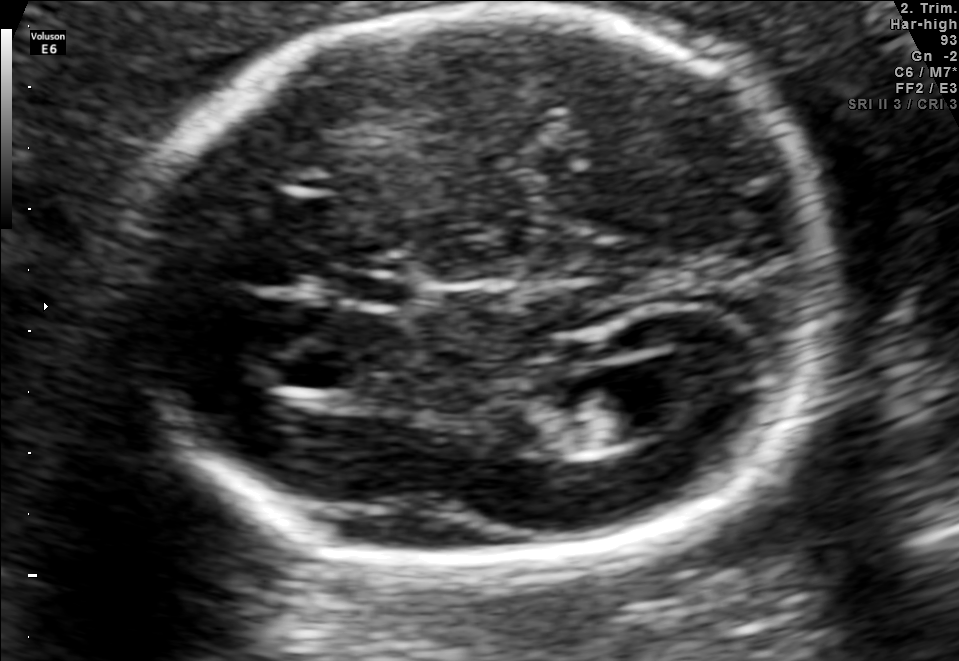
Fetal brain, trans-ventricular plane. Locate the lateral ventricle.

Lateral ventricle: [570,359,704,453]